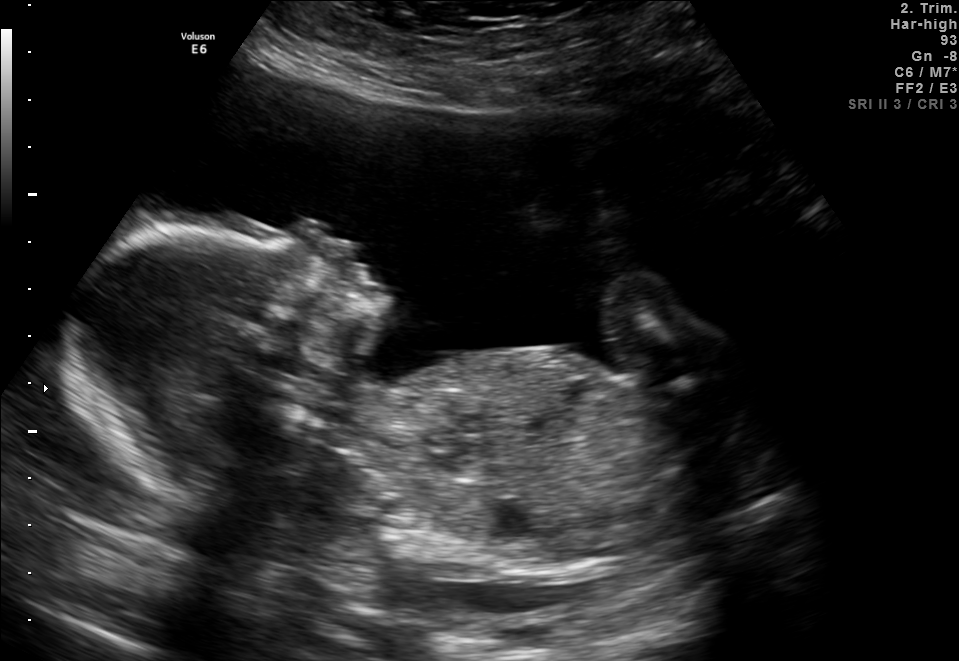
Classify this ultrasound image as one of these — fetal abdomen, fetal brain, fetal femur, fetal thorax, maternal cervix, or other. If it's fetal brain and one of the three standard brain planes (trans-thalamic, trans-cerebellum, trans-ventricular), name which.

Other